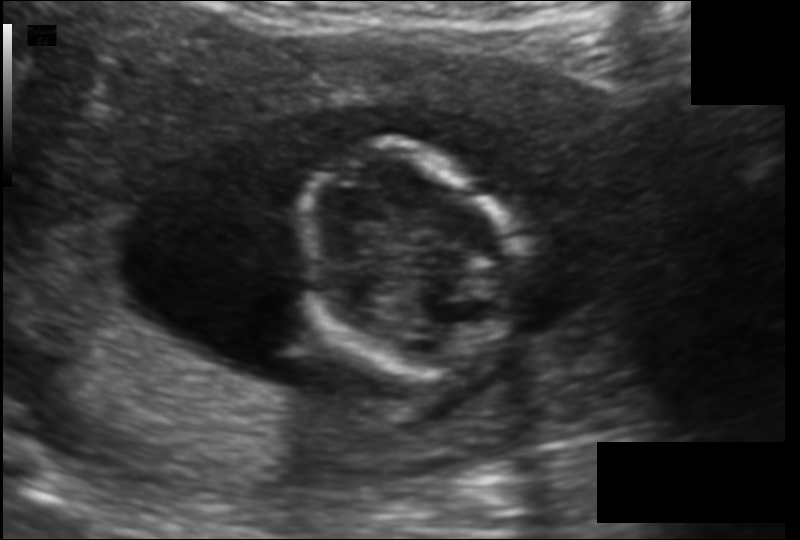
Fetal head ultrasound. Image width: 103.9 mm. Where is the fetal head?

Head bounding box: [298,142,516,382]